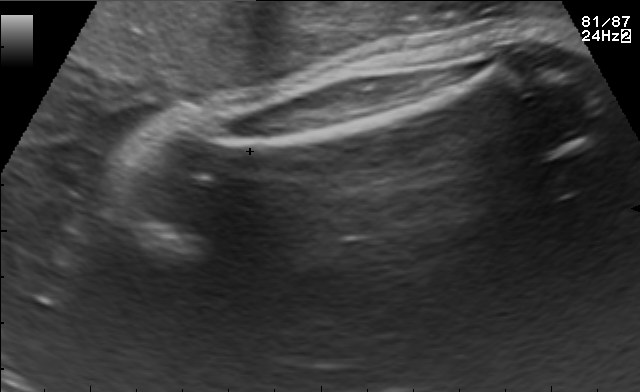
Identify the standard plane in this ultrasound image: fetal abdomen, fetal brain, fetal femur, fetal thorax, maternal cervix, or other. If it's fetal brain and one of the three standard brain planes (trans-thalamic, trans-cerebellum, trans-ventricular), name which.

Fetal femur